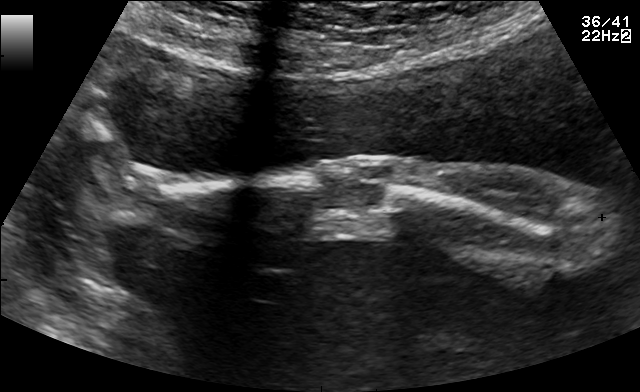
Identify the standard plane in this ultrasound image: fetal abdomen, fetal brain, fetal femur, fetal thorax, maternal cervix, or other. If it's fetal brain and one of the three standard brain planes (trans-thalamic, trans-cerebellum, trans-ventricular), name which.

Other